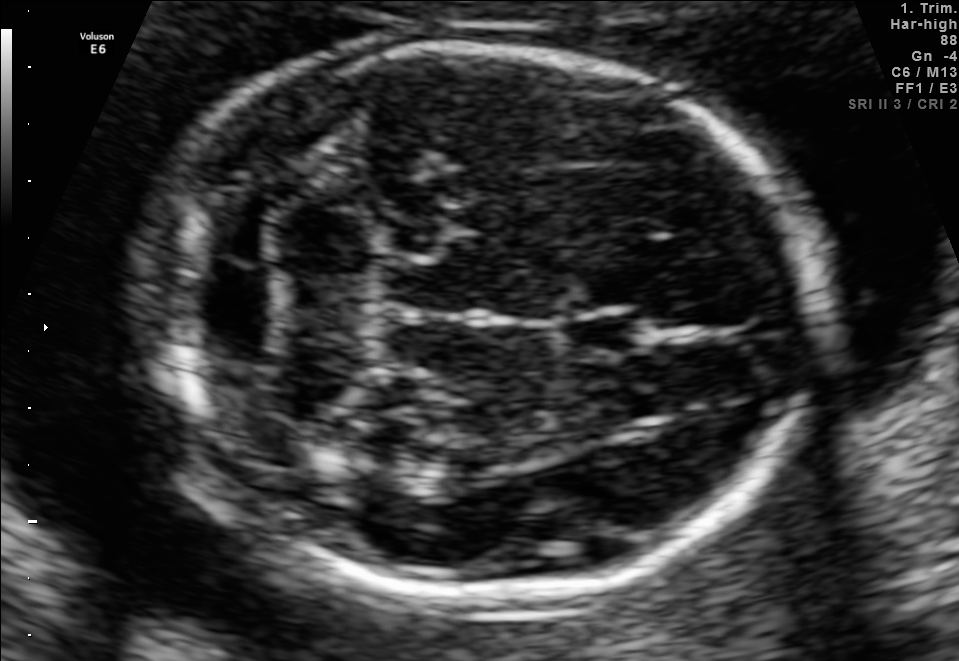
Which standard ultrasound plane is shown: fetal abdomen, fetal brain, fetal femur, fetal thorax, maternal cervix, or other? If it's fetal brain and one of the three standard brain planes (trans-thalamic, trans-cerebellum, trans-ventricular), name which.

Fetal brain (trans-cerebellum plane)